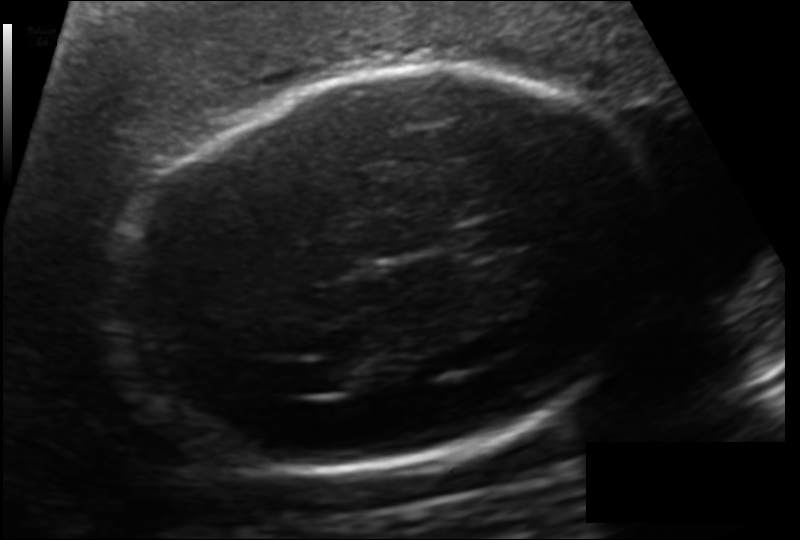
Estimate the fetal head circumference from this 2D ultrasound. Image width: 120.9 mm.

Head circumference: 231.3 mm.